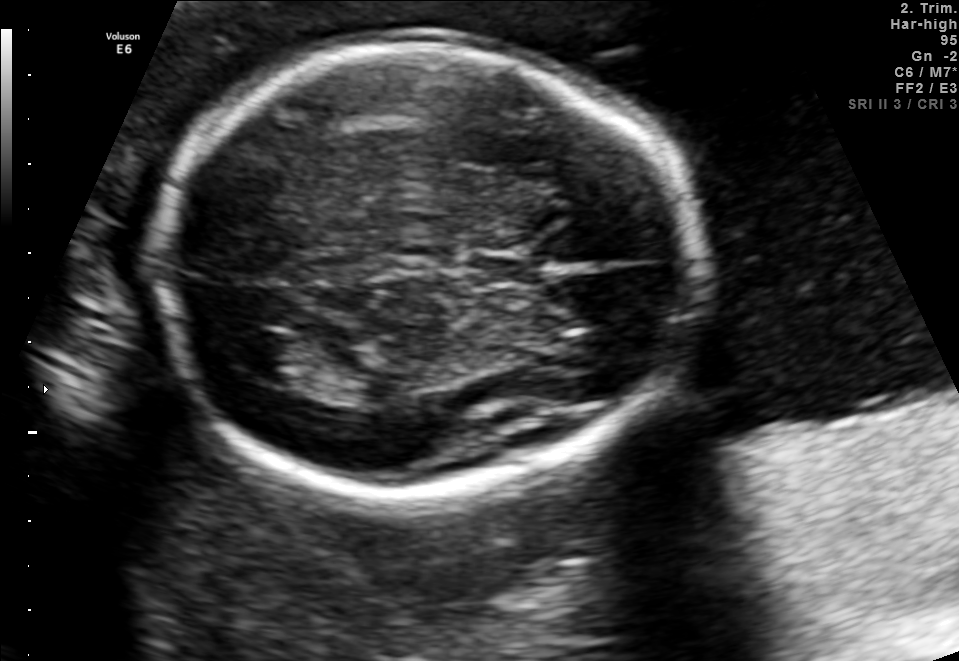
Fetal brain, trans-thalamic plane. Locate the fetal head and, if visible, the cavum septum pellucidum (CSP) and lateral ventricle (LV). Give bounding boxes as [x1,y1,x2,y2].

Head: [151,49,700,490]
CSP: [463,250,551,286]
Lateral ventricle: [232,324,316,390]